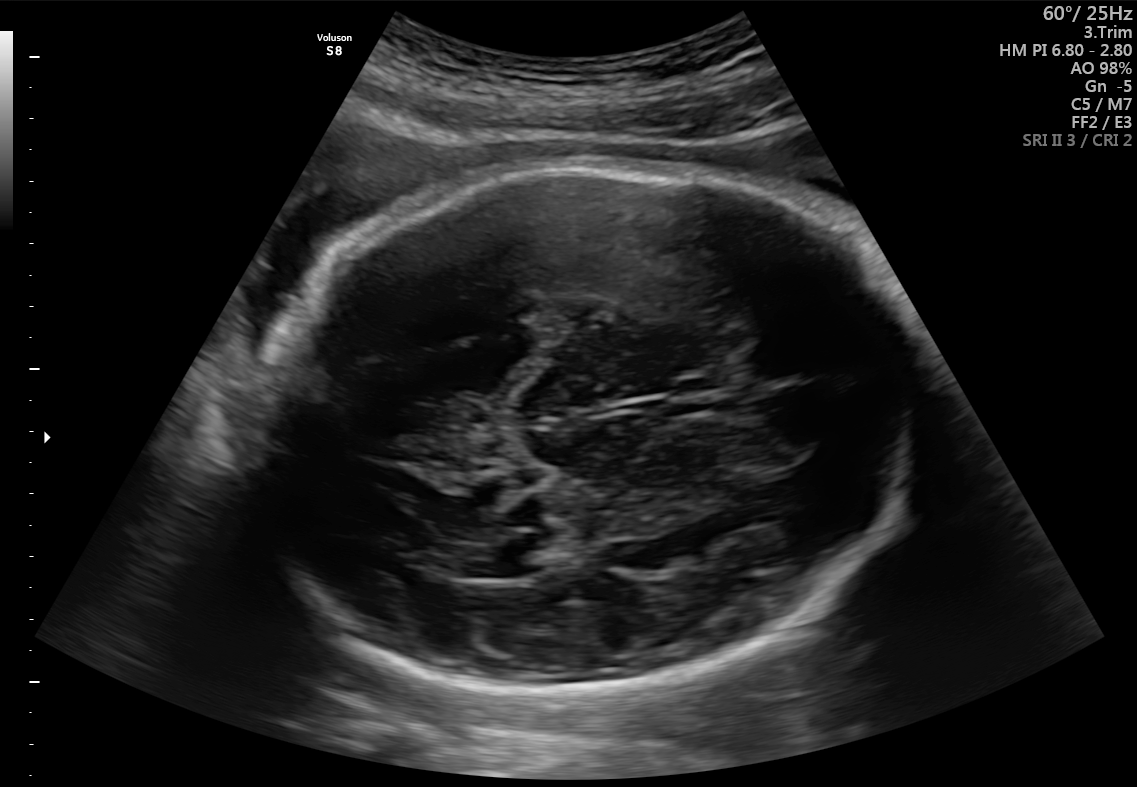
In this fetal brain, trans-ventricular plane, give bounding boxes for the head outline, cavum septum pellucidum (CSP), and lateral ventricle (LV), where visible.

Head: [241,155,922,701]